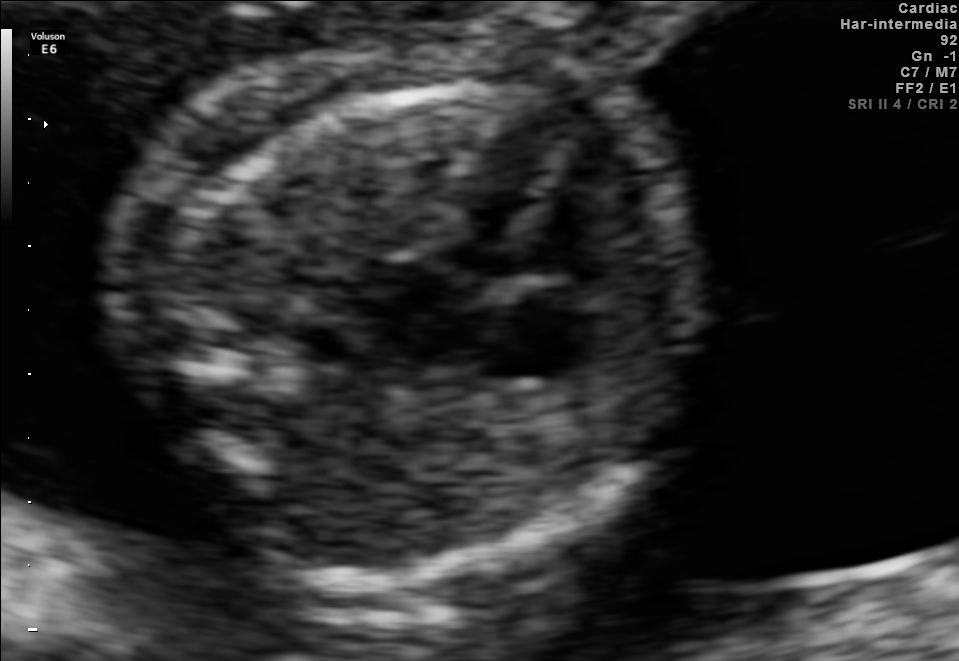
Identify the standard plane in this ultrasound image: fetal abdomen, fetal brain, fetal femur, fetal thorax, maternal cervix, or other. If it's fetal brain and one of the three standard brain planes (trans-thalamic, trans-cerebellum, trans-ventricular), name which.

Fetal thorax